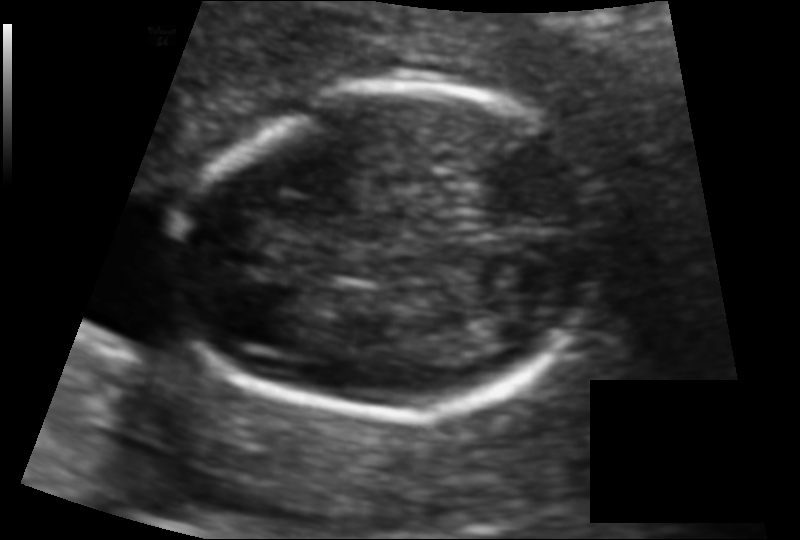
Fetal head ultrasound. Image width: 76.2 mm. Locate the fetal head.

Head: [176,86,602,415]